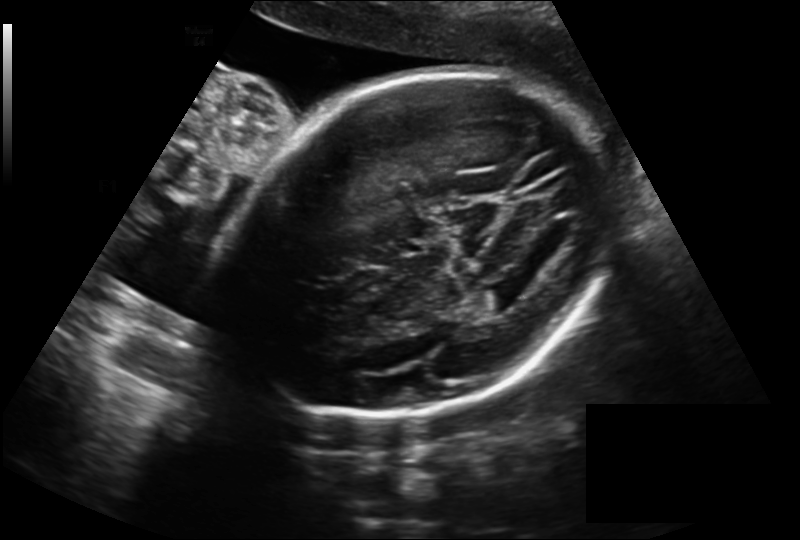
Fetal head ultrasound. Image width: 179.9 mm. Locate the lateral ventricle.

Lateral ventricle: [475,270,531,318]